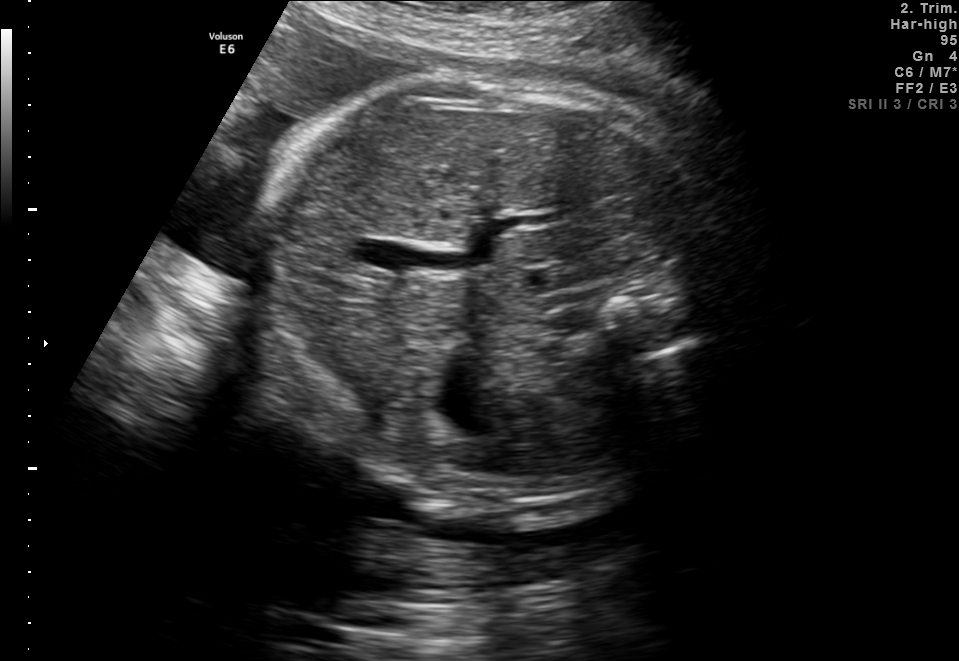
Classify this ultrasound image as one of these — fetal abdomen, fetal brain, fetal femur, fetal thorax, maternal cervix, or other. If it's fetal brain and one of the three standard brain planes (trans-thalamic, trans-cerebellum, trans-ventricular), name which.

Fetal abdomen